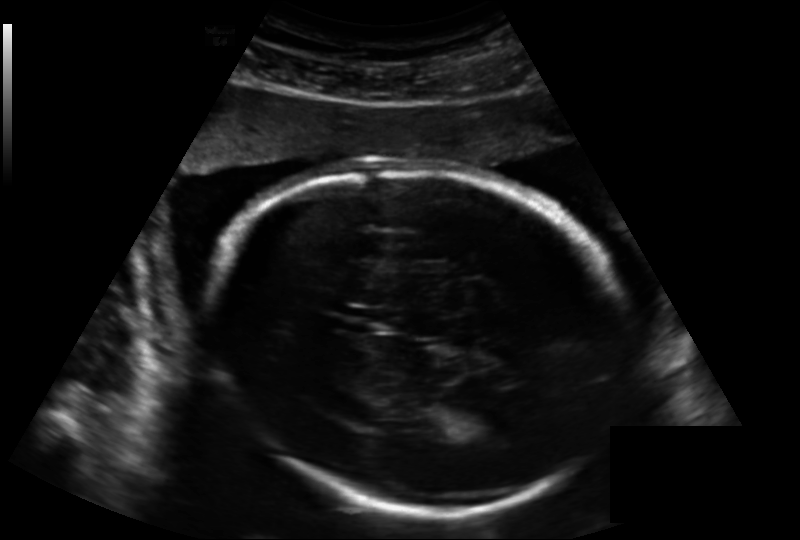
From this fetal ultrasound, estimate the head circumference (image width 150.3 mm).

Head circumference: 230.6 mm.